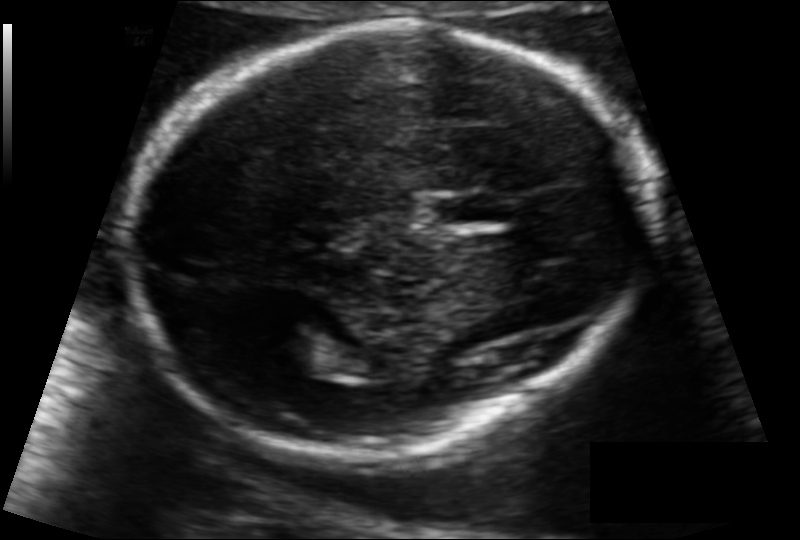
Fetal head ultrasound. Image width: 88.7 mm. Locate the cavum septum pellucidum.

CSP: [433,195,505,225]